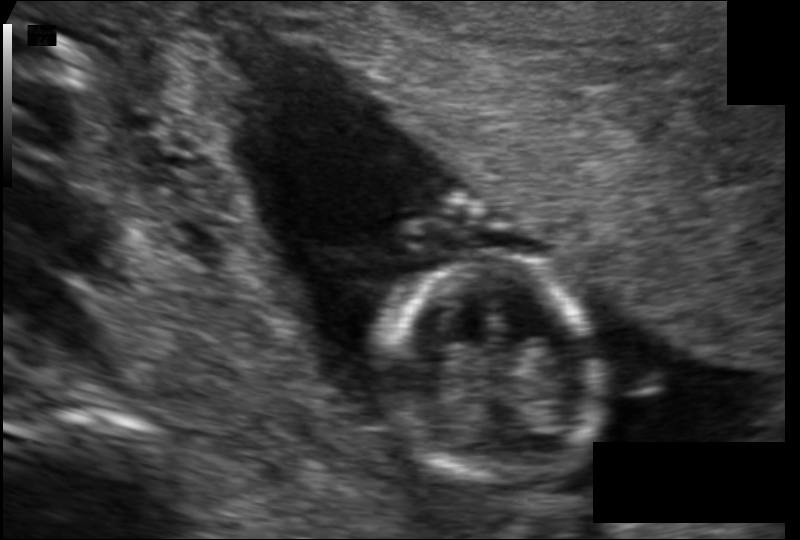
Fetal head ultrasound. Image width: 87.7 mm. Where is the fetal head?

Head bounding box: [381,255,596,483]